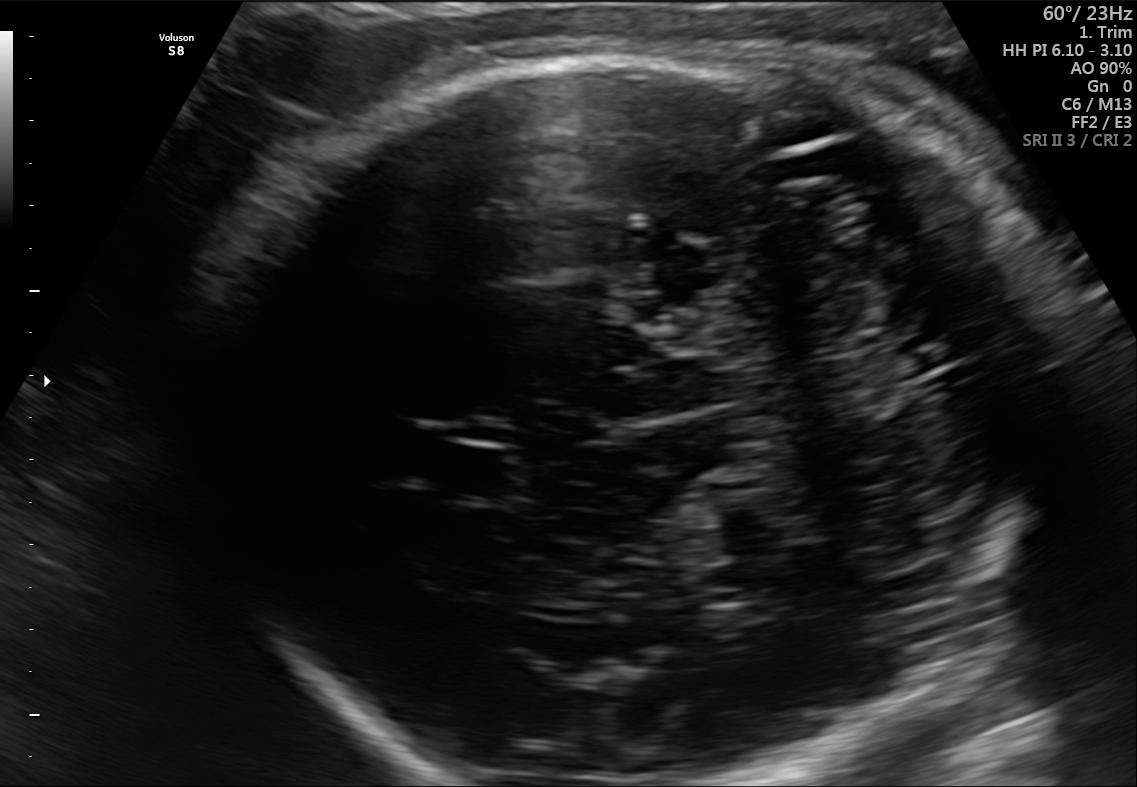
In this fetal brain, trans-cerebellum plane, give the bounding box of the fetal head.

[203,50,1055,785]